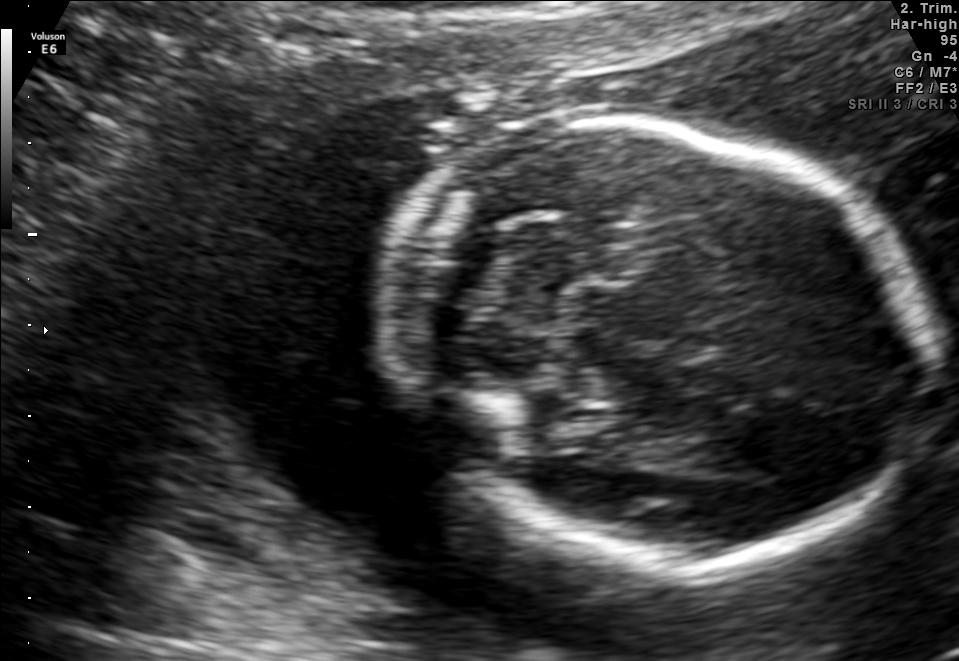
Fetal brain, trans-cerebellum plane. Where is the fetal head?

Head bounding box: [387,124,928,559]